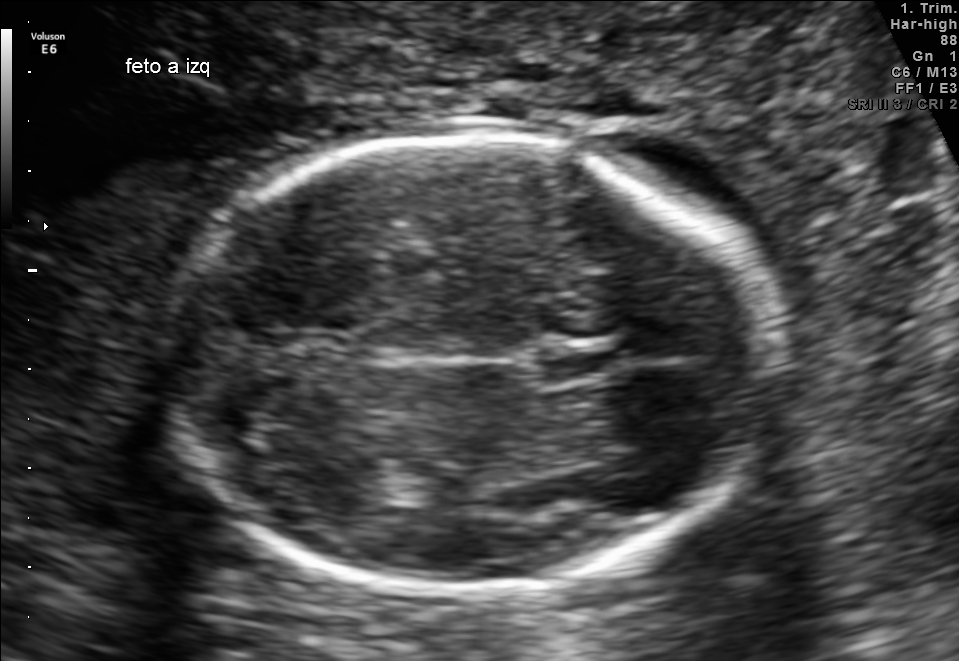
In this fetal brain, trans-thalamic plane, give the bounding box of the cavum septum pellucidum.

[539,342,619,380]